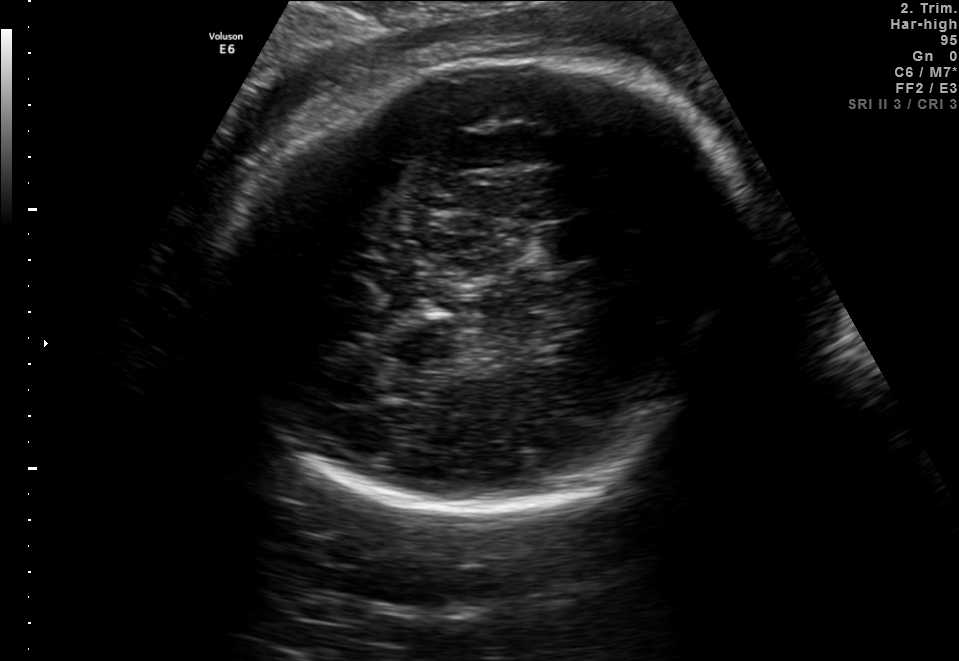
Fetal brain, trans-thalamic plane. Locate the fetal head.

Head: [213,62,764,511]